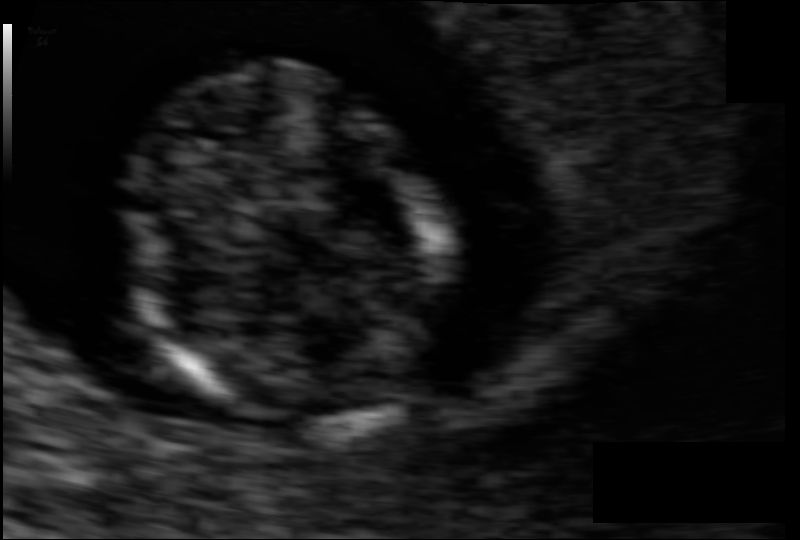
In this fetal head ultrasound, give bounding boxes for the head outline, cavum septum pellucidum (CSP), and lateral ventricle (LV), where visible. Image width: 51.3 mm.

Head: [123,75,450,429]